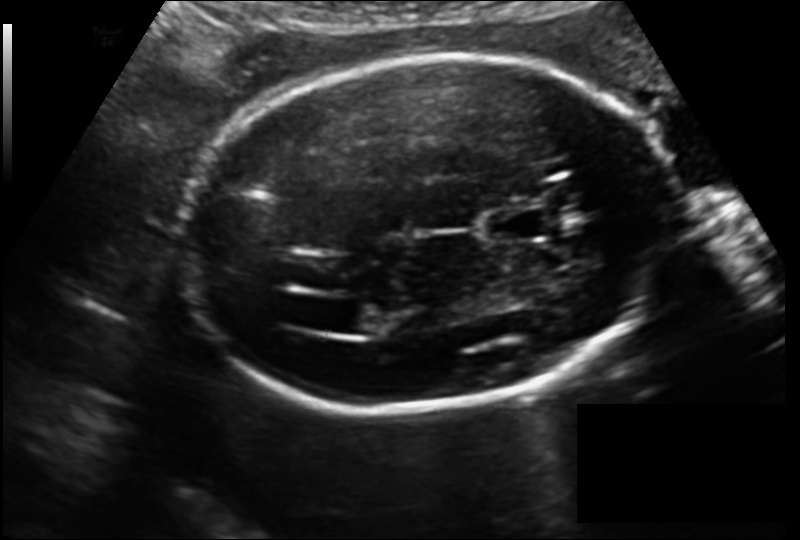
From this fetal ultrasound, estimate the head circumference (image width 120.3 mm).

Head circumference: 209.2 mm.